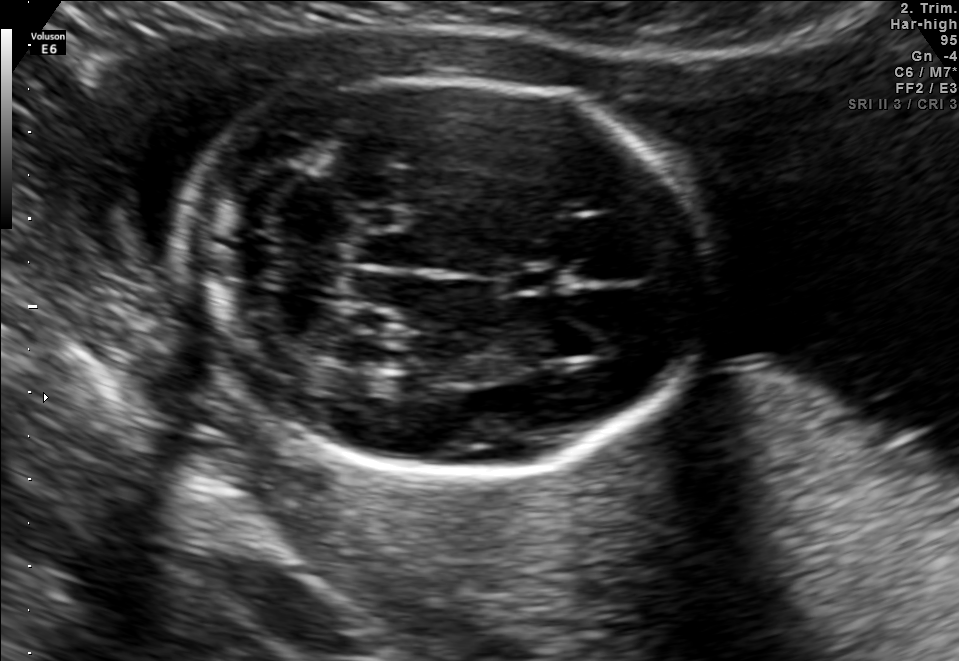
Identify the standard plane in this ultrasound image: fetal abdomen, fetal brain, fetal femur, fetal thorax, maternal cervix, or other. If it's fetal brain and one of the three standard brain planes (trans-thalamic, trans-cerebellum, trans-ventricular), name which.

Fetal brain (trans-cerebellum plane)